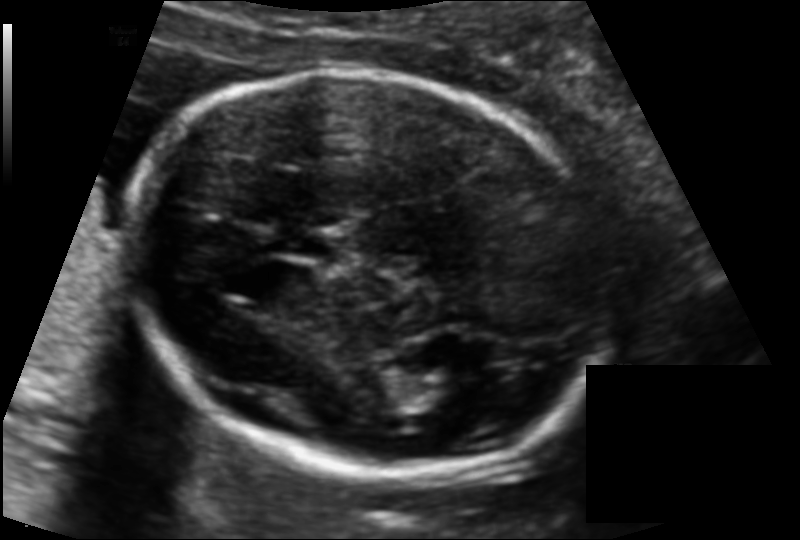
From this fetal ultrasound, estimate the head circumference (image width 93.1 mm).

Head circumference: 170.1 mm.